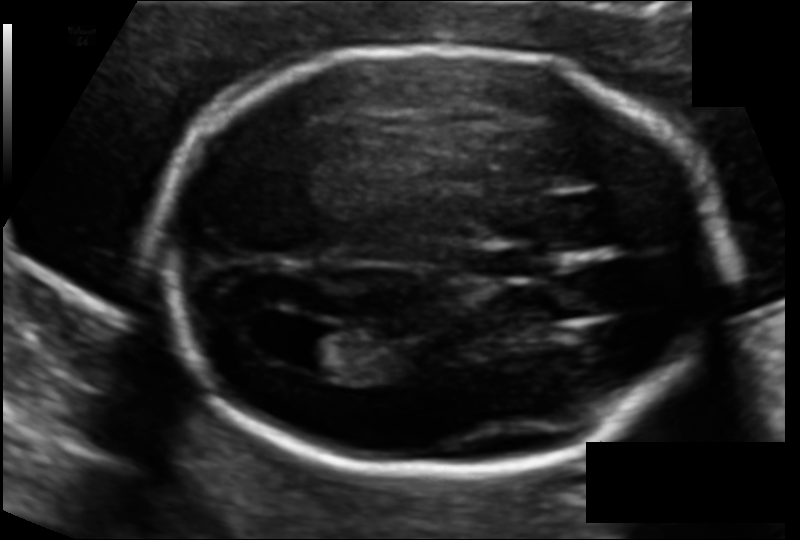
Fetal head ultrasound. Image width: 89.4 mm. Where is the cavum septum pellucidum?

CSP bounding box: [467,247,539,280]